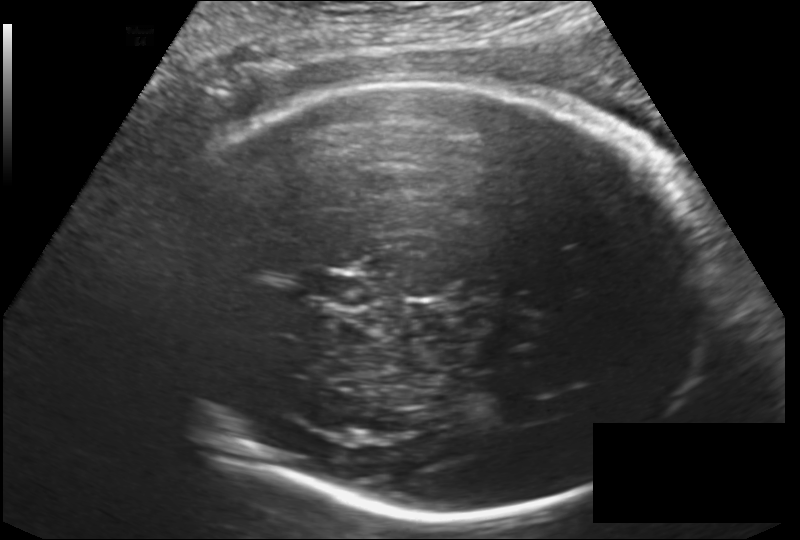
Fetal head ultrasound. Image width: 145.9 mm. Locate the fetal head.

Head: [156,80,702,519]